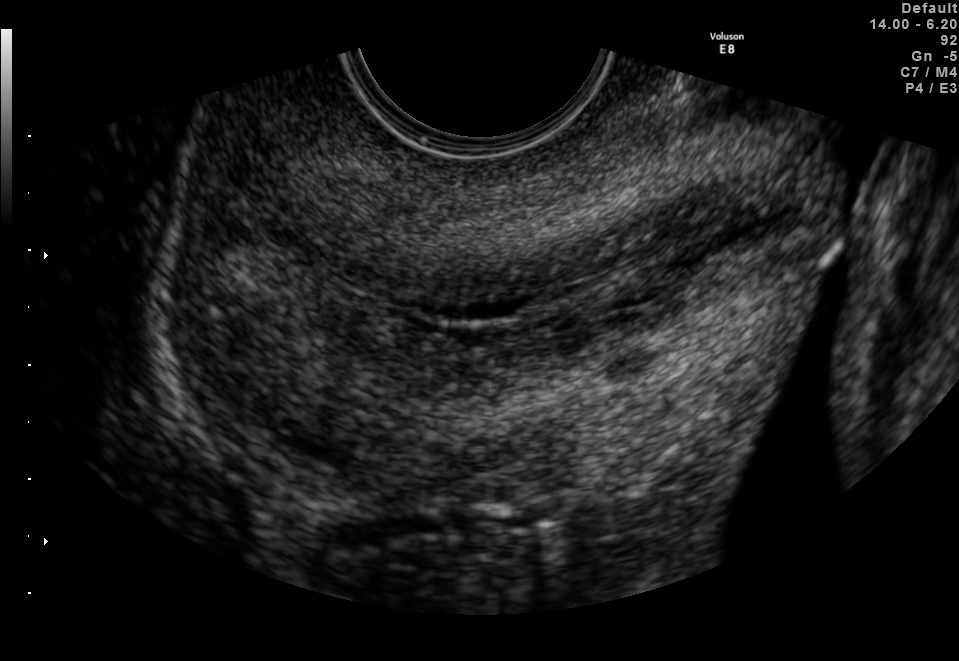
Which standard ultrasound plane is shown: fetal abdomen, fetal brain, fetal femur, fetal thorax, maternal cervix, or other? If it's fetal brain and one of the three standard brain planes (trans-thalamic, trans-cerebellum, trans-ventricular), name which.

Maternal cervix